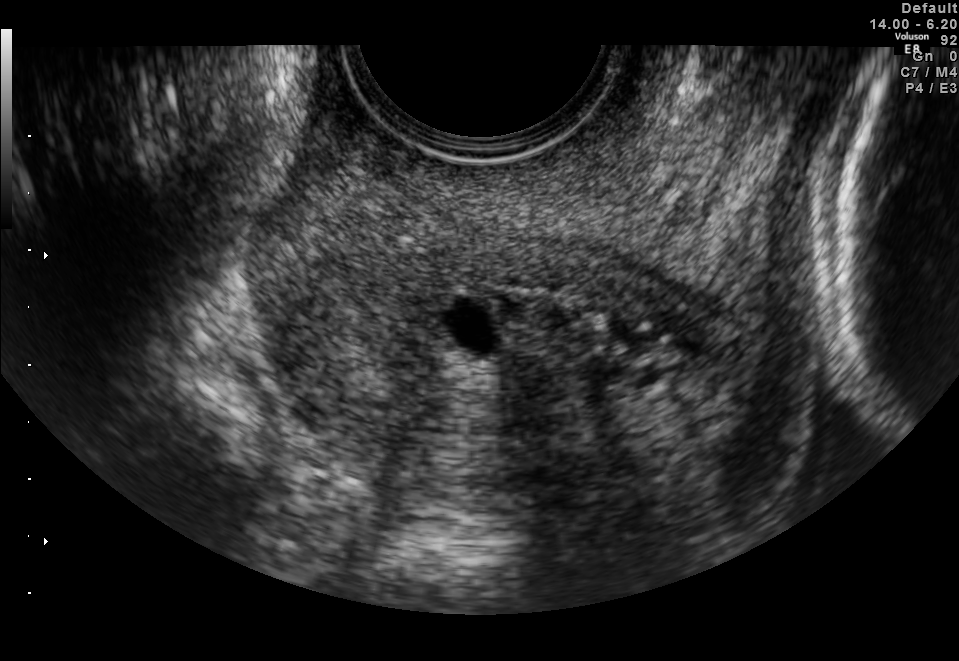
Identify the standard plane in this ultrasound image: fetal abdomen, fetal brain, fetal femur, fetal thorax, maternal cervix, or other. If it's fetal brain and one of the three standard brain planes (trans-thalamic, trans-cerebellum, trans-ventricular), name which.

Maternal cervix